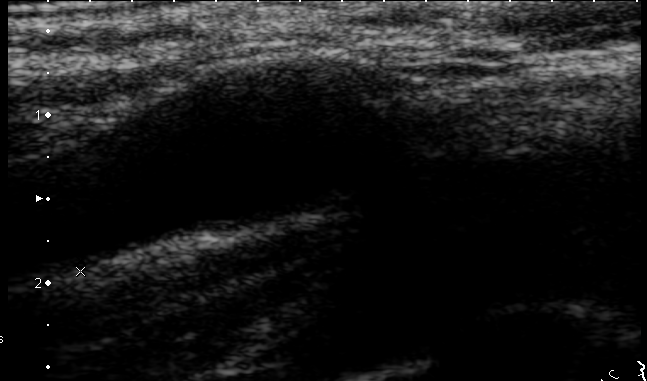
This is a 2D ultrasound frame. Does it show fetal abdomen, fetal brain, fetal femur, fetal thorax, maternal cervix, or other? If it's fetal brain and one of the three standard brain planes (trans-thalamic, trans-cerebellum, trans-ventricular), name which.

Other